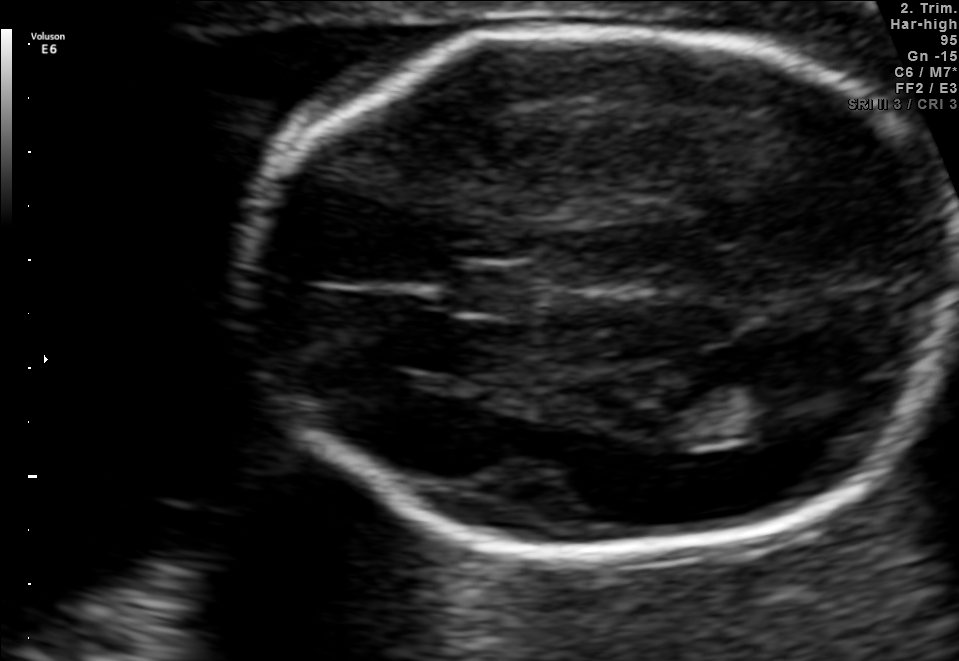
Fetal brain, trans-thalamic plane. Where is the lateral ventricle?

Lateral ventricle bounding box: [723,362,840,444]